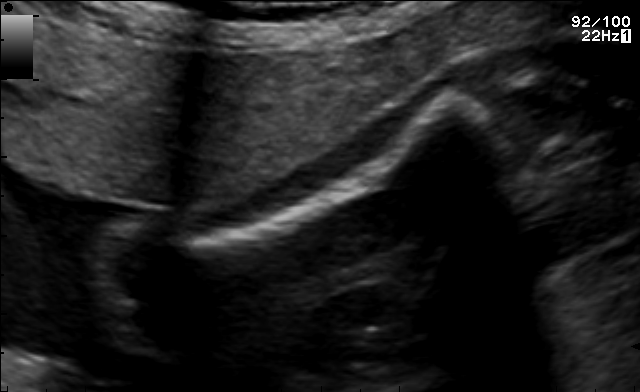
This is a 2D ultrasound frame. Does it show fetal abdomen, fetal brain, fetal femur, fetal thorax, maternal cervix, or other? If it's fetal brain and one of the three standard brain planes (trans-thalamic, trans-cerebellum, trans-ventricular), name which.

Fetal femur